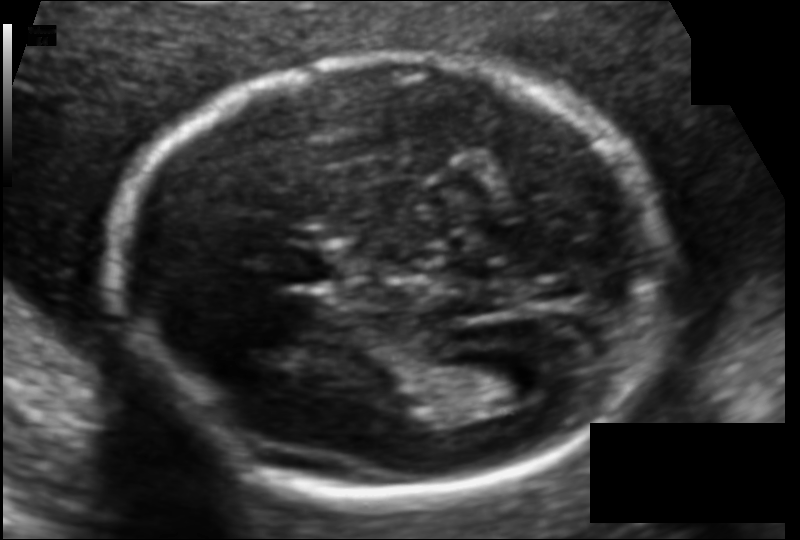
Fetal head ultrasound. Image width: 83.5 mm. Give [x1,y1,x2,y2] bounding boxes for each visible structure among: fetal head, CSP, LV.

Head: [113,56,668,498]
CSP: [270,245,334,287]
Lateral ventricle: [460,346,554,413]